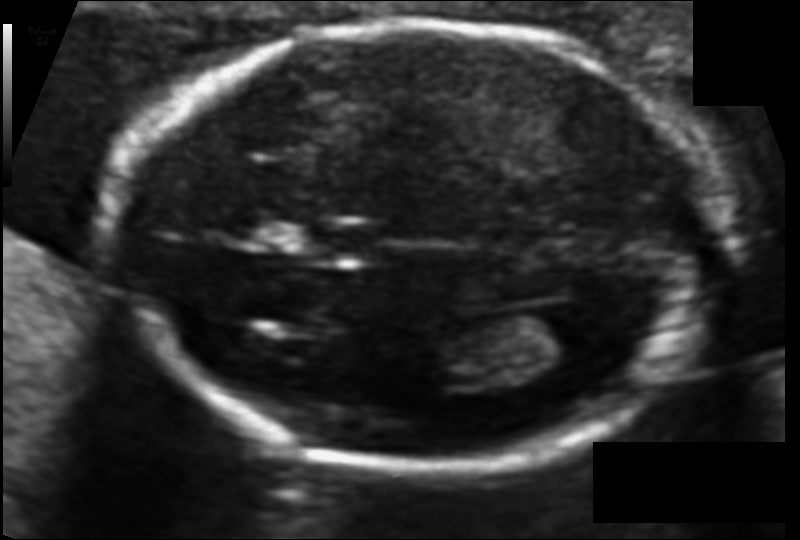
Estimate the fetal head circumference from this 2D ultrasound.

Head circumference: 159.3 mm (image width 75.0 mm).